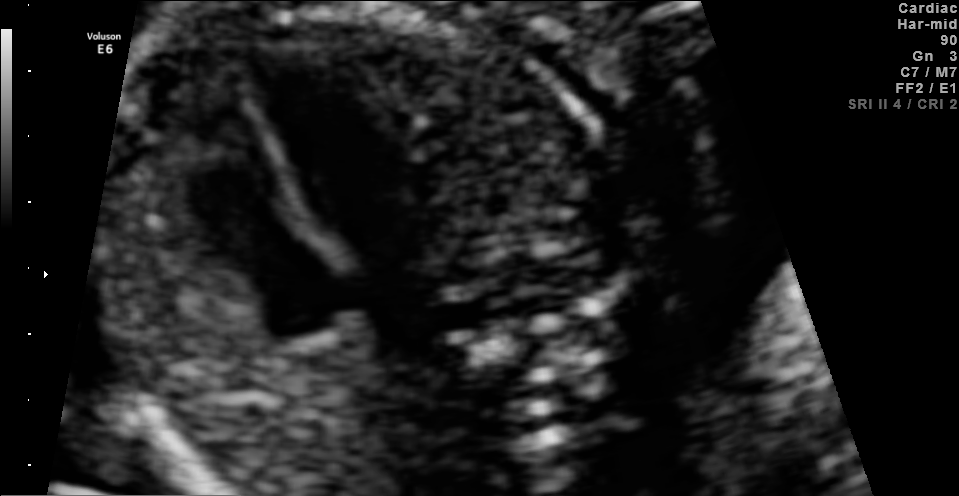
Classify this ultrasound image as one of these — fetal abdomen, fetal brain, fetal femur, fetal thorax, maternal cervix, or other. If it's fetal brain and one of the three standard brain planes (trans-thalamic, trans-cerebellum, trans-ventricular), name which.

Fetal thorax